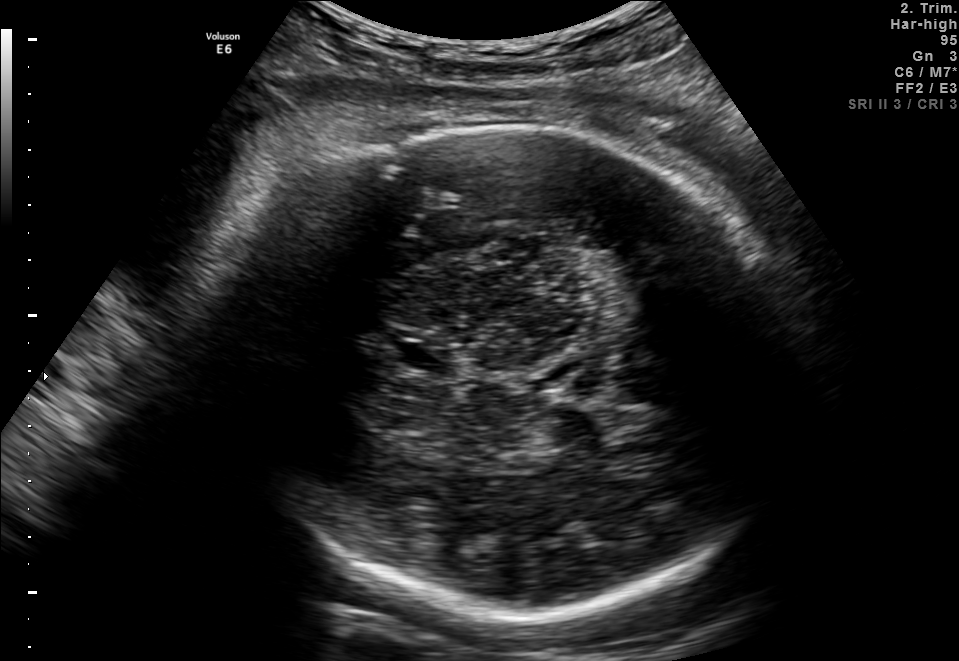
Fetal brain, trans-thalamic plane. Where is the cavum septum pellucidum?

CSP bounding box: [400,340,455,375]